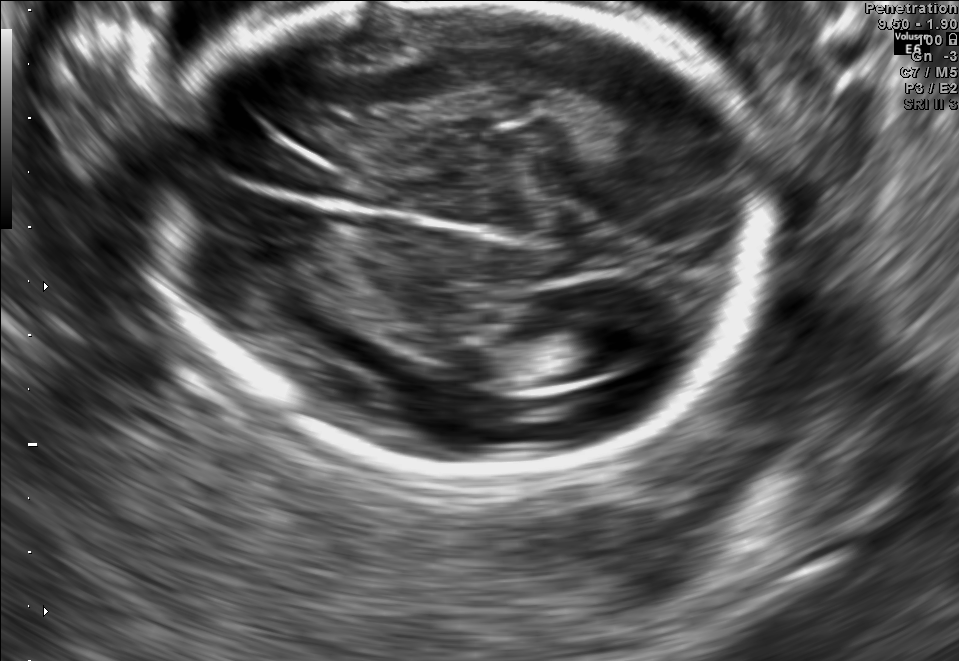
In this fetal brain, trans-ventricular plane, give bounding boxes for the head outline, cavum septum pellucidum (CSP), and lateral ventricle (LV), where visible.

Head: [146,3,777,466]
Lateral ventricle: [554,306,652,382]